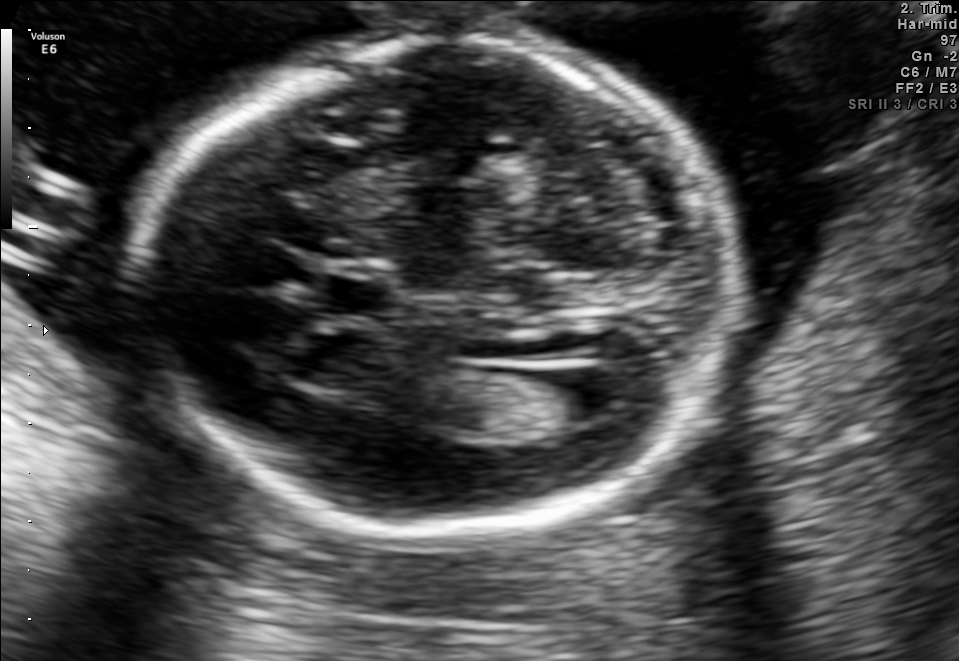
Fetal brain, trans-ventricular plane. Where is the lateral ventricle?

Lateral ventricle bounding box: [544,368,627,429]